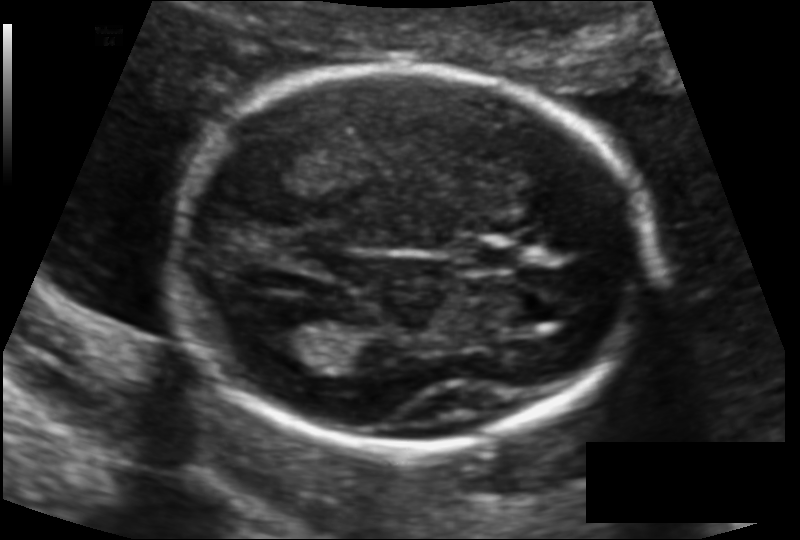
From this fetal ultrasound, estimate the head circumference (image width 93.3 mm).

Head circumference: 162.2 mm.